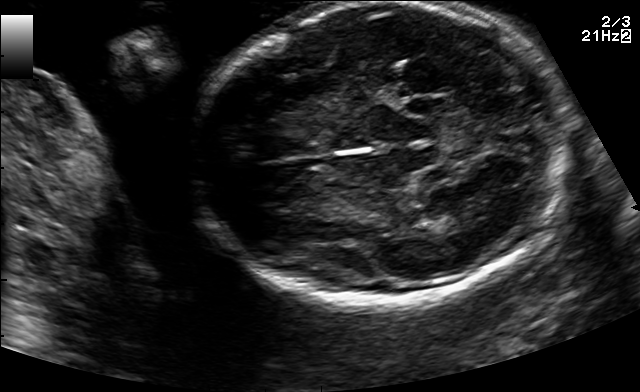
Fetal brain, trans-thalamic plane. Locate the fetal head.

Head: [192,3,573,301]